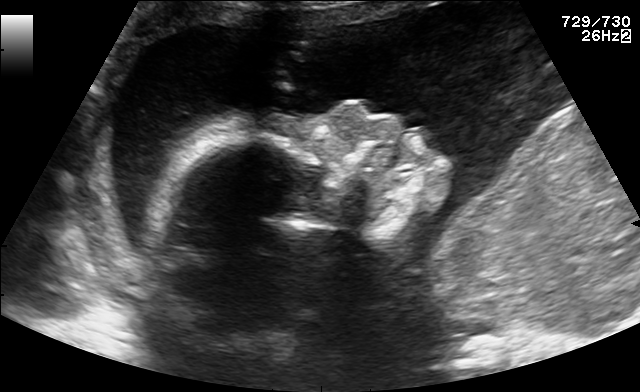
This is a 2D ultrasound frame. Does it show fetal abdomen, fetal brain, fetal femur, fetal thorax, maternal cervix, or other? If it's fetal brain and one of the three standard brain planes (trans-thalamic, trans-cerebellum, trans-ventricular), name which.

Other